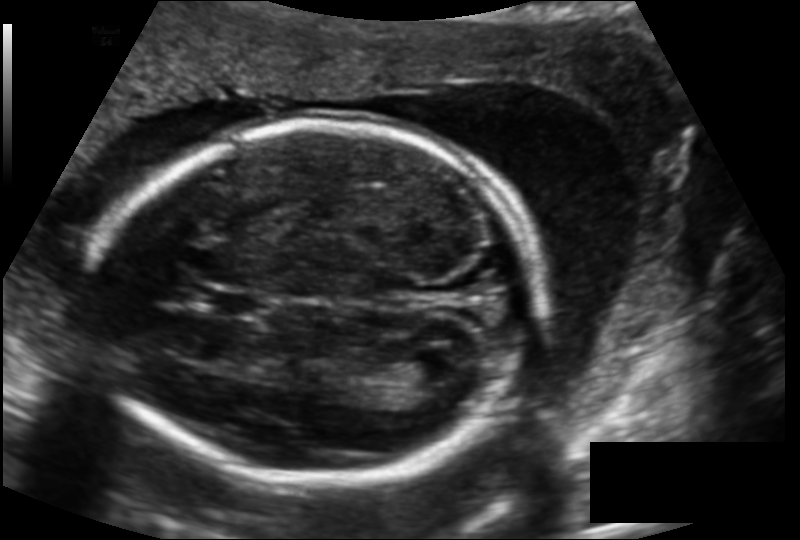
Fetal head ultrasound. Image width: 114.6 mm. Where is the lateral ventricle?

Lateral ventricle bounding box: [389,341,460,397]